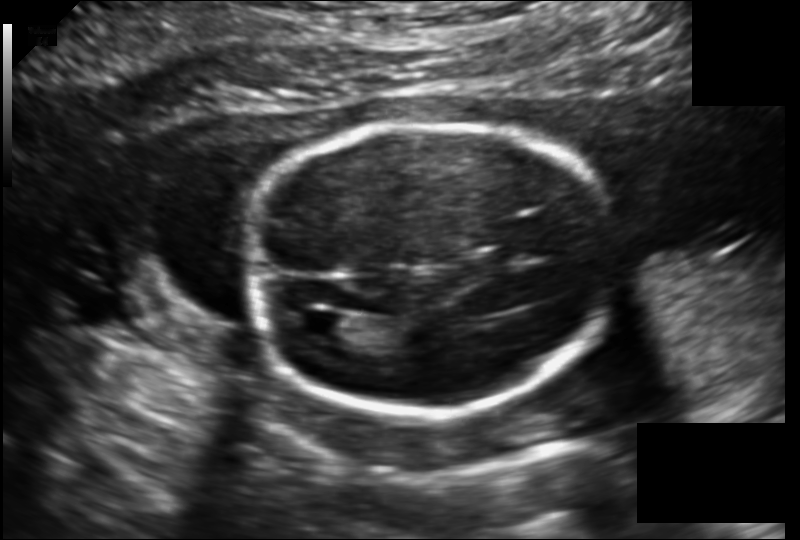
In this fetal head ultrasound, give the bounding box of the fetal head. Image width: 119.0 mm.

[252,123,613,413]